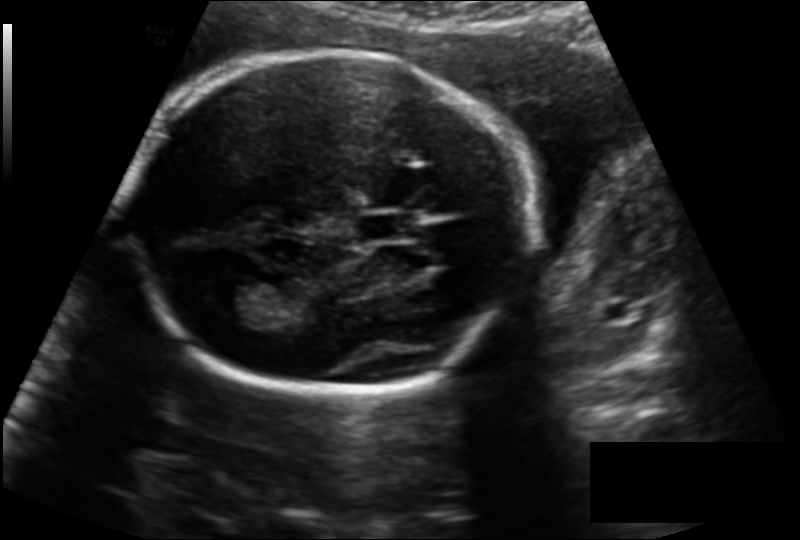
Fetal head ultrasound. Image width: 122.1 mm. Locate the lateral ventricle.

Lateral ventricle: [201,269,264,323]